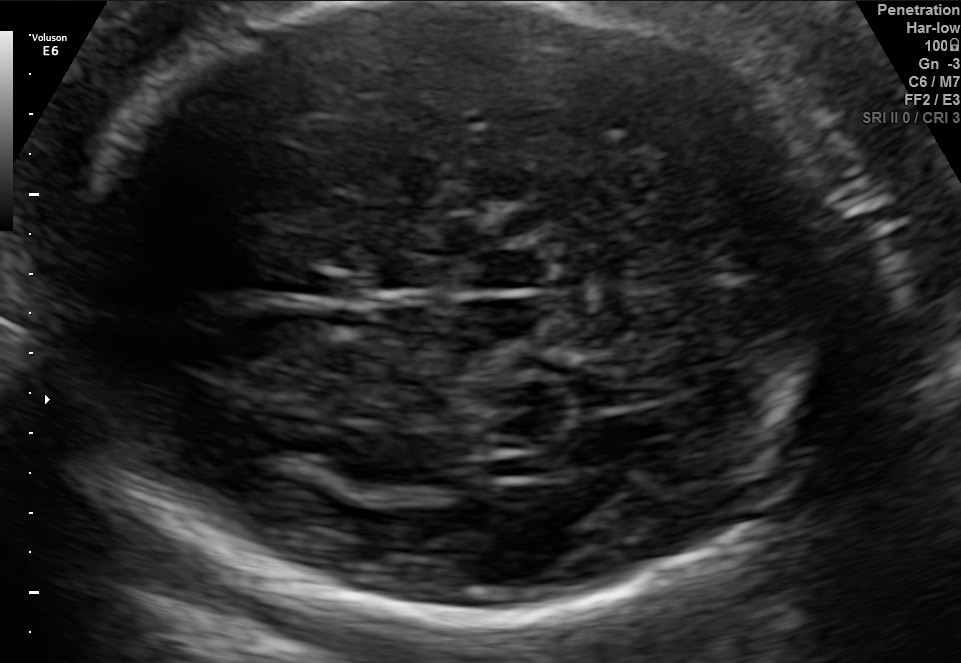
Fetal brain, trans-thalamic plane. Where is the fetal head?

Head bounding box: [44,6,869,621]